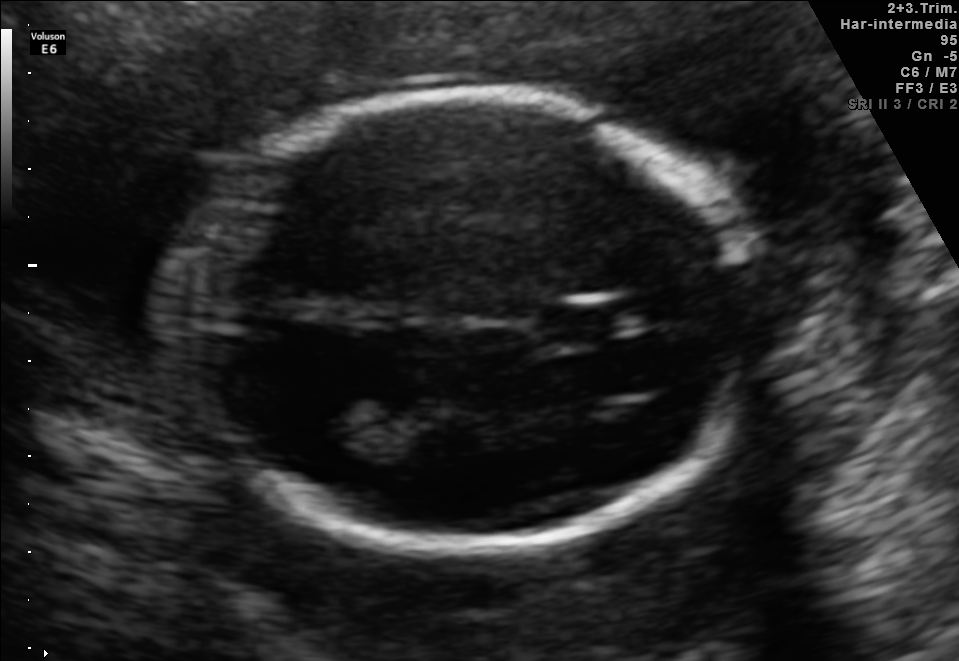
Fetal brain, trans-thalamic plane. Give [x1,y1,x2,y2] bounding boxes for each visible structure among: fetal head, CSP, LV.

Head: [180,93,757,556]
CSP: [539,299,623,345]